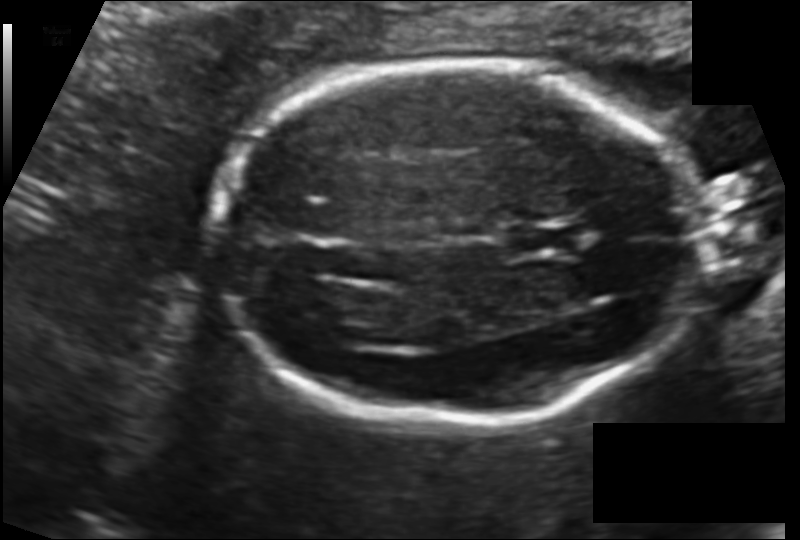
Estimate the fetal head circumference from this 2D ultrasound.

Head circumference: 169.3 mm (image width 98.3 mm).